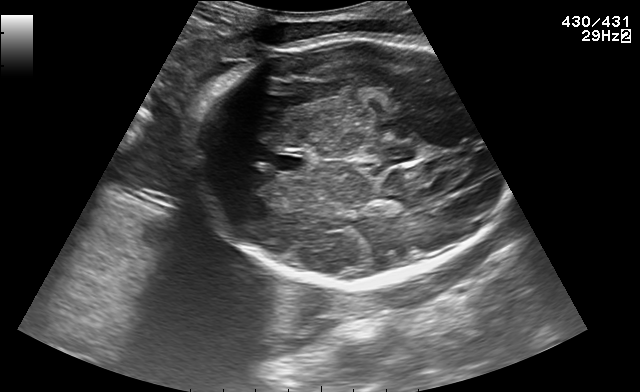
Fetal brain, trans-thalamic plane. Locate the cavum septum pellucidum.

CSP: [272,151,307,171]